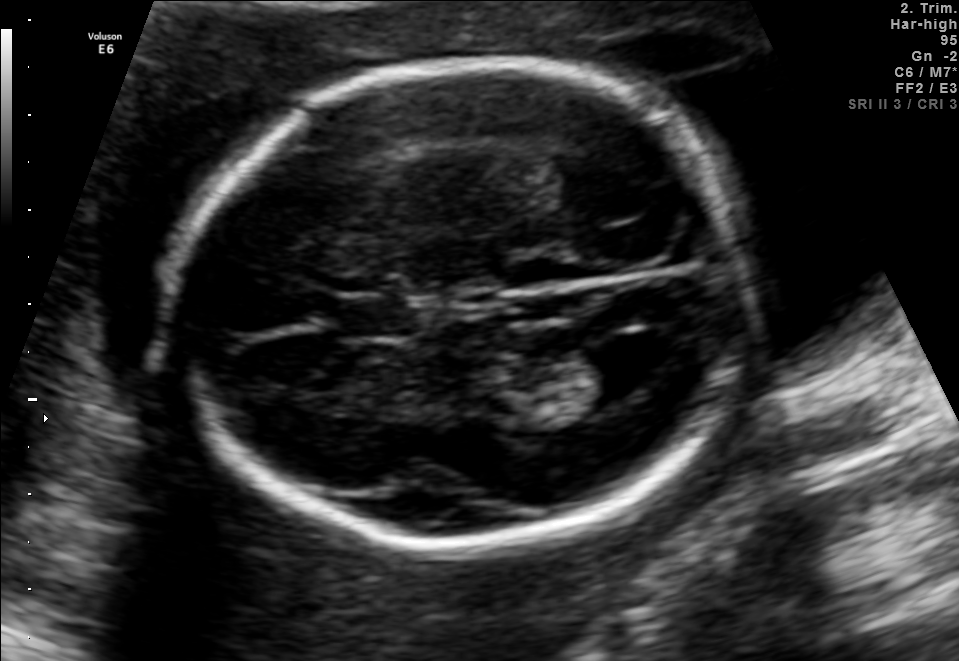
In this fetal brain, trans-ventricular plane, give the bounding box of the lateral ventricle.

[566,325,678,412]